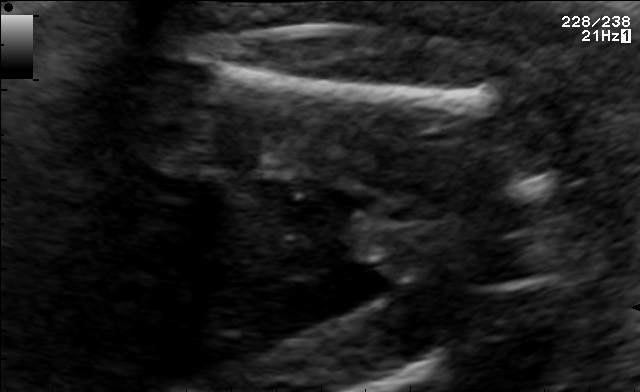
Which standard ultrasound plane is shown: fetal abdomen, fetal brain, fetal femur, fetal thorax, maternal cervix, or other? If it's fetal brain and one of the three standard brain planes (trans-thalamic, trans-cerebellum, trans-ventricular), name which.

Fetal femur